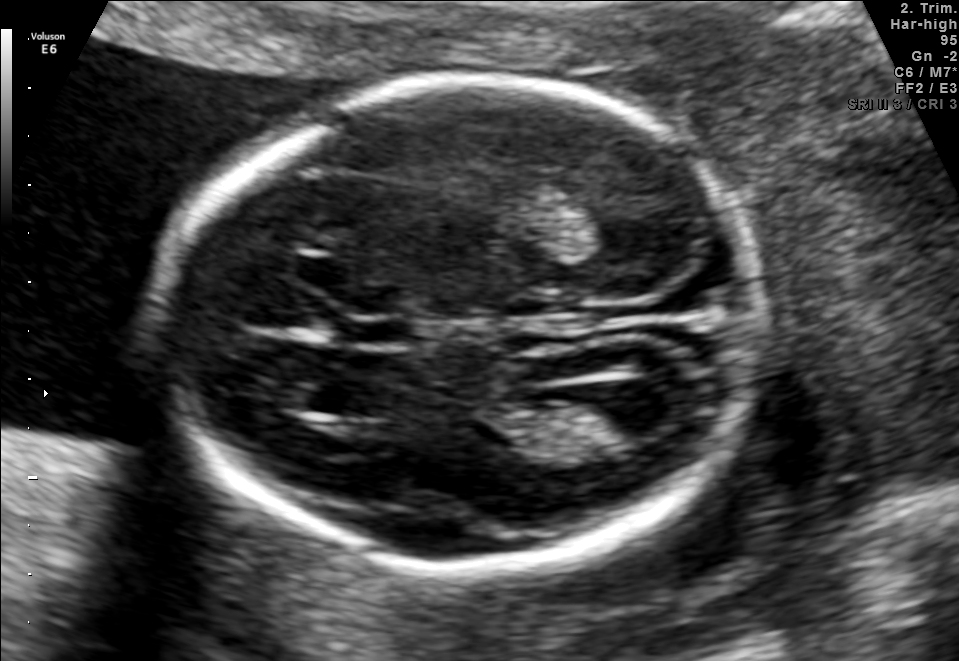
This is a 2D ultrasound frame. Does it show fetal abdomen, fetal brain, fetal femur, fetal thorax, maternal cervix, or other? If it's fetal brain and one of the three standard brain planes (trans-thalamic, trans-cerebellum, trans-ventricular), name which.

Fetal brain (trans-ventricular plane)